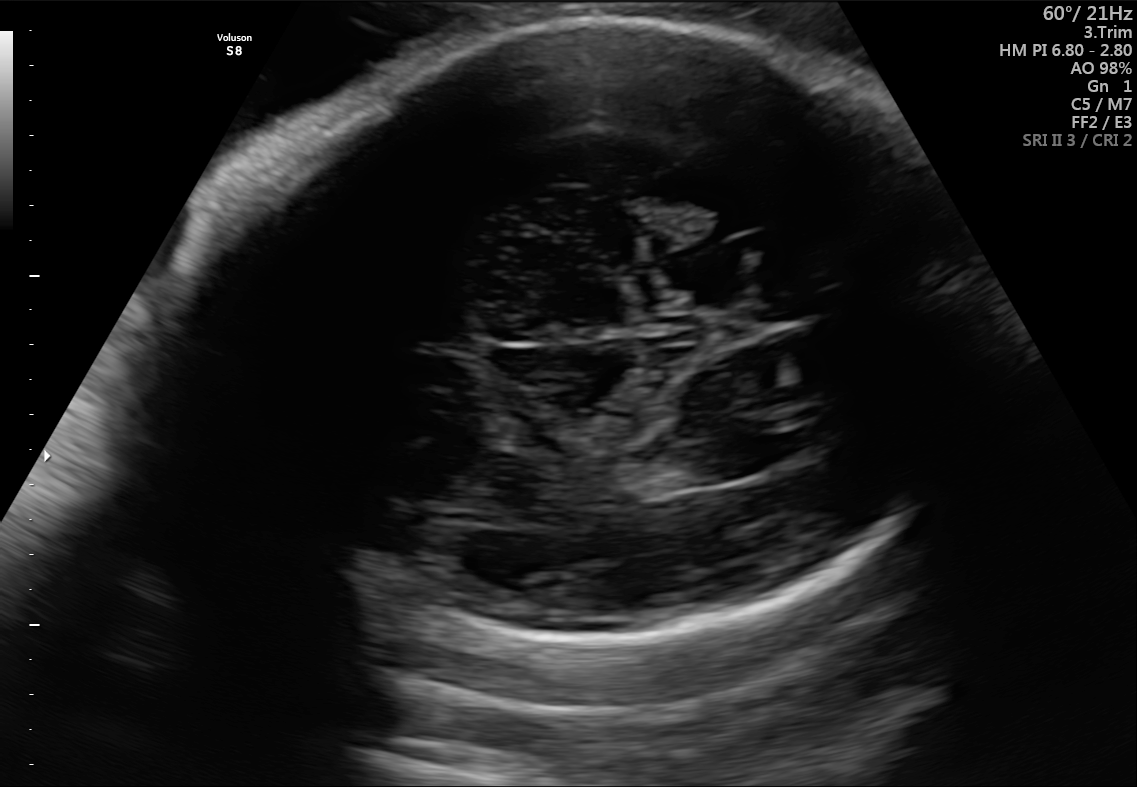
This is a 2D ultrasound frame. Does it show fetal abdomen, fetal brain, fetal femur, fetal thorax, maternal cervix, or other? If it's fetal brain and one of the three standard brain planes (trans-thalamic, trans-cerebellum, trans-ventricular), name which.

Fetal brain (trans-thalamic plane)